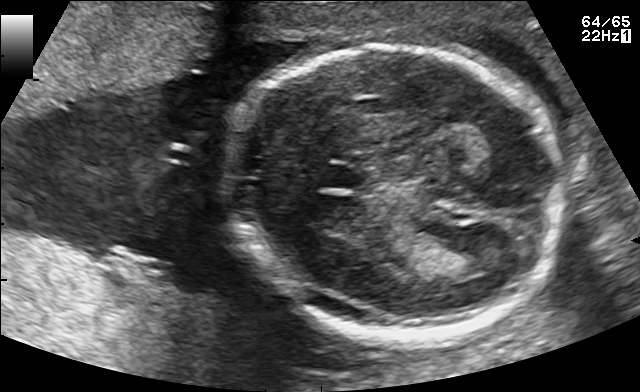
Fetal brain, trans-thalamic plane. Where is the cavum septum pellucidum?

CSP bounding box: [320,164,361,189]